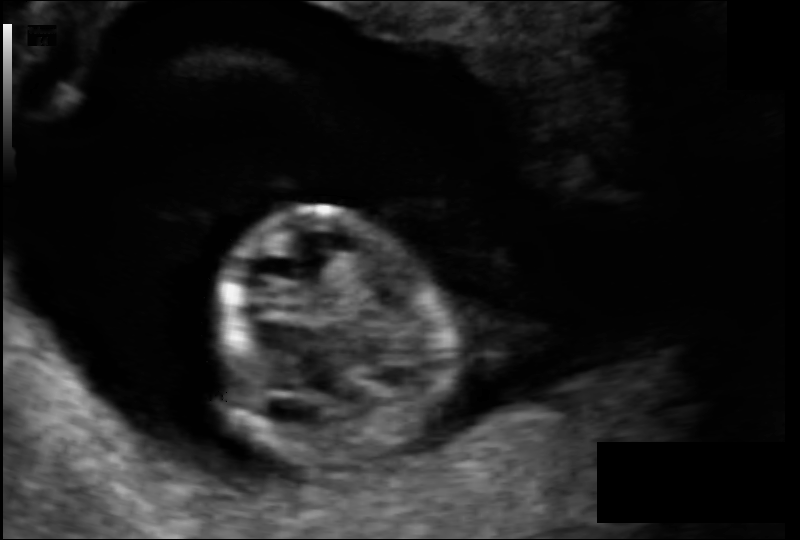
Fetal head ultrasound. Image width: 78.9 mm. Locate the fetal head.

Head: [213,208,450,465]